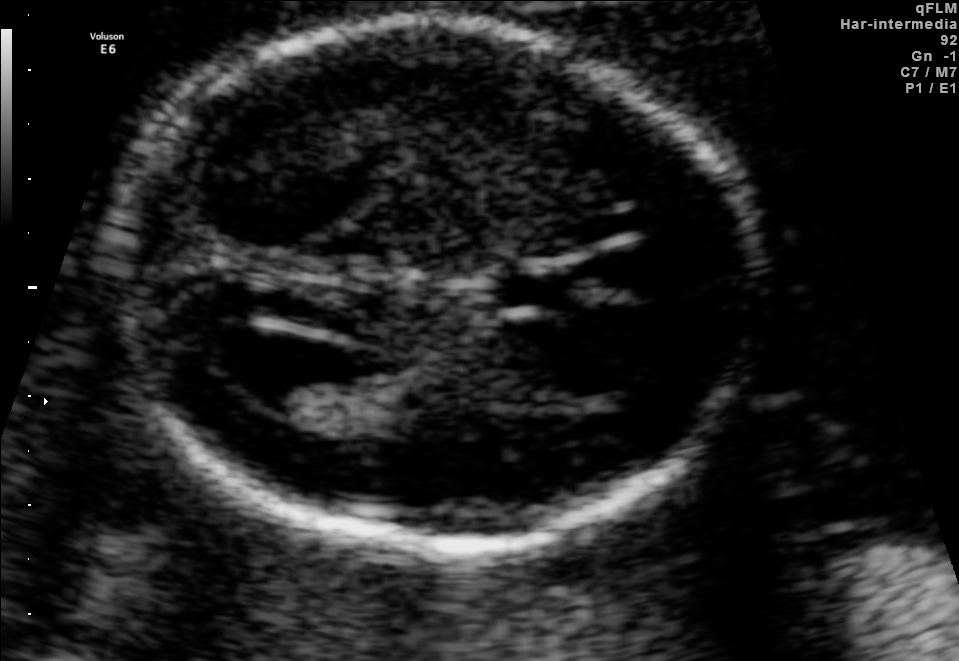
Fetal brain, trans-ventricular plane. Locate the cavum septum pellucidum.

CSP: [482,272,588,312]